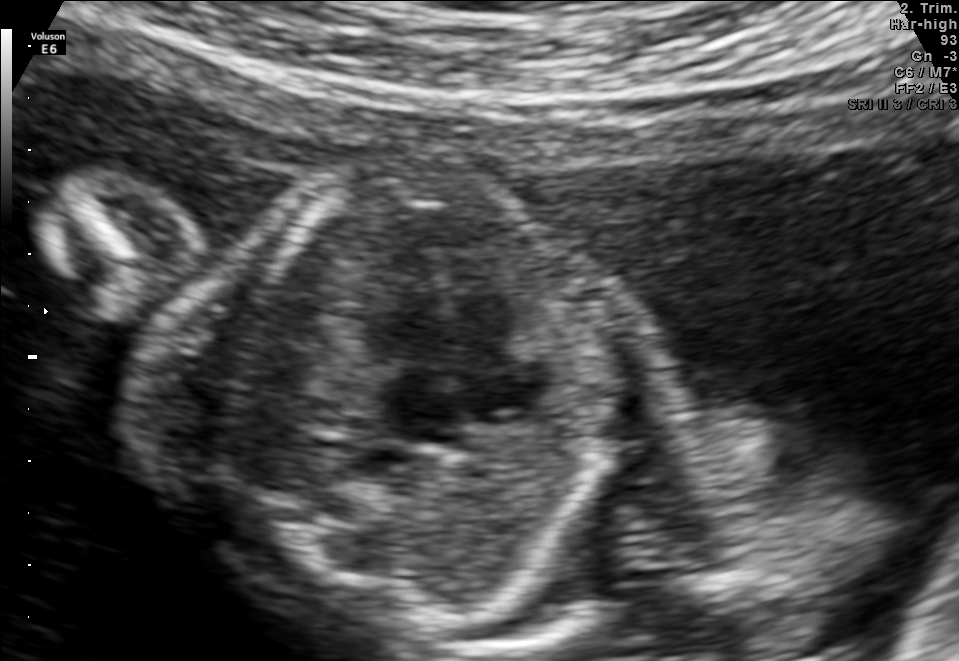
This is a 2D ultrasound frame. Does it show fetal abdomen, fetal brain, fetal femur, fetal thorax, maternal cervix, or other? If it's fetal brain and one of the three standard brain planes (trans-thalamic, trans-cerebellum, trans-ventricular), name which.

Fetal thorax